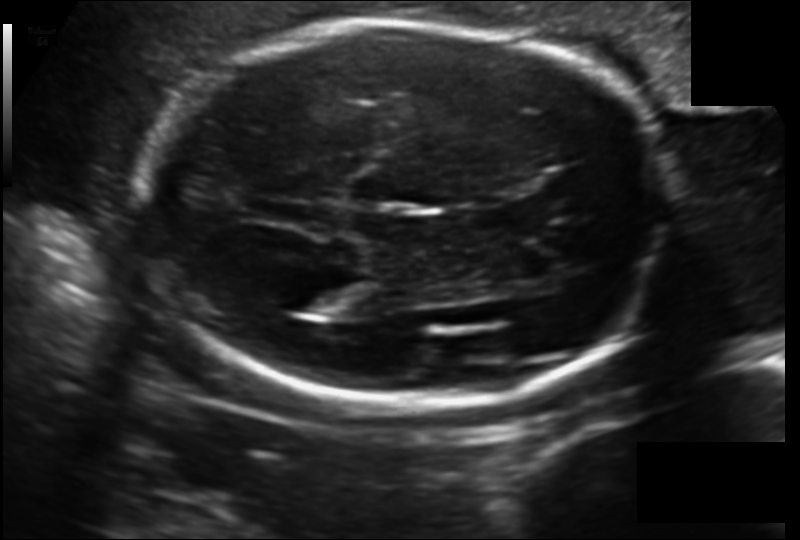
From this fetal ultrasound, estimate the head circumference (image width 121.4 mm).

Head circumference: 223.5 mm.